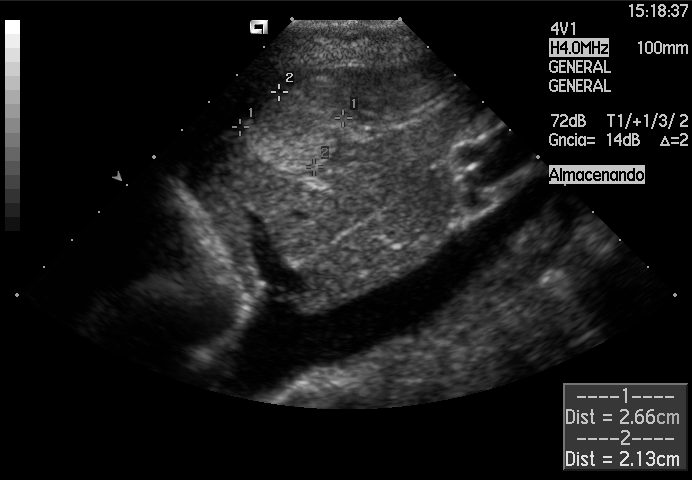
Which standard ultrasound plane is shown: fetal abdomen, fetal brain, fetal femur, fetal thorax, maternal cervix, or other? If it's fetal brain and one of the three standard brain planes (trans-thalamic, trans-cerebellum, trans-ventricular), name which.

Other